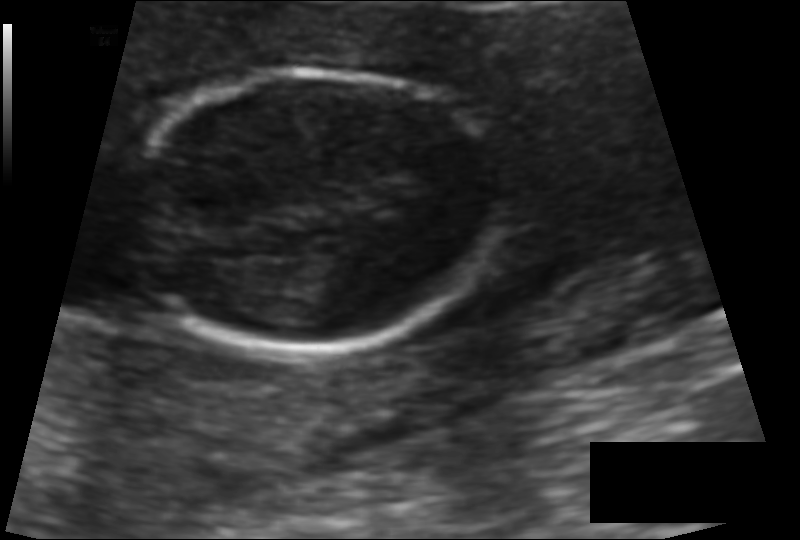
Fetal head ultrasound. Image width: 75.9 mm. Give [x1,y1,x2,y2] bounding boxes for each visible structure among: fetal head, CSP, LV.

Head: [132,72,496,355]